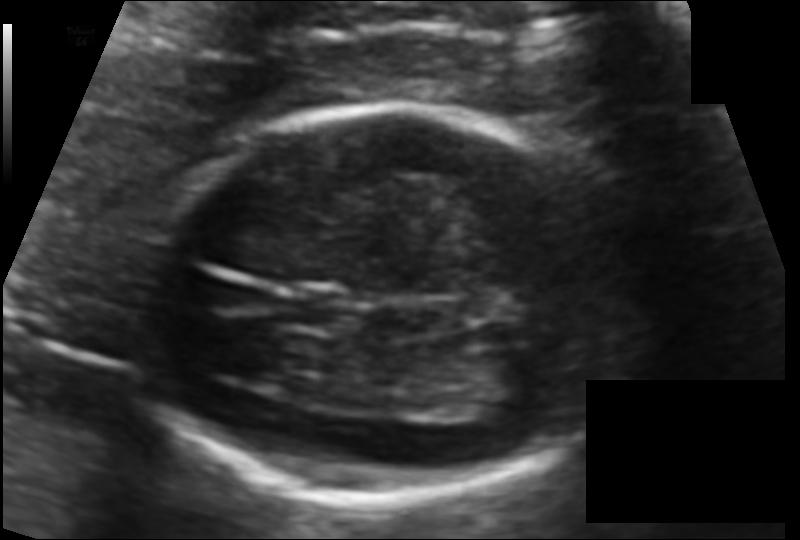
Fetal head ultrasound. Image width: 80.0 mm. Locate the fetal head and, if visible, the cavum septum pellucidum (CSP) and lateral ventricle (LV). Give bounding boxes as [x1,y1,x2,y2].

Head: [141,105,632,499]